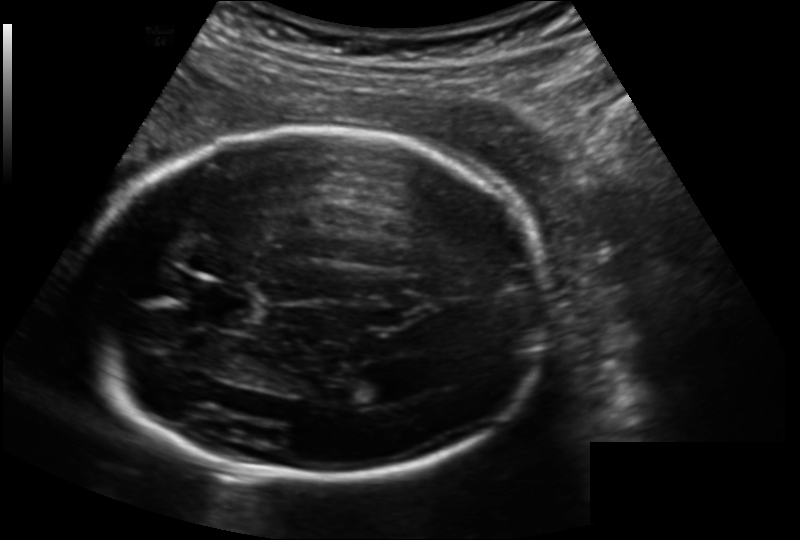
In this fetal head ultrasound, give bounding boxes for the head outline, cavum septum pellucidum (CSP), and lateral ventricle (LV), where visible. Image width: 130.8 mm.

Head: [78,131,551,481]
CSP: [186,277,252,331]
Lateral ventricle: [347,367,402,410]